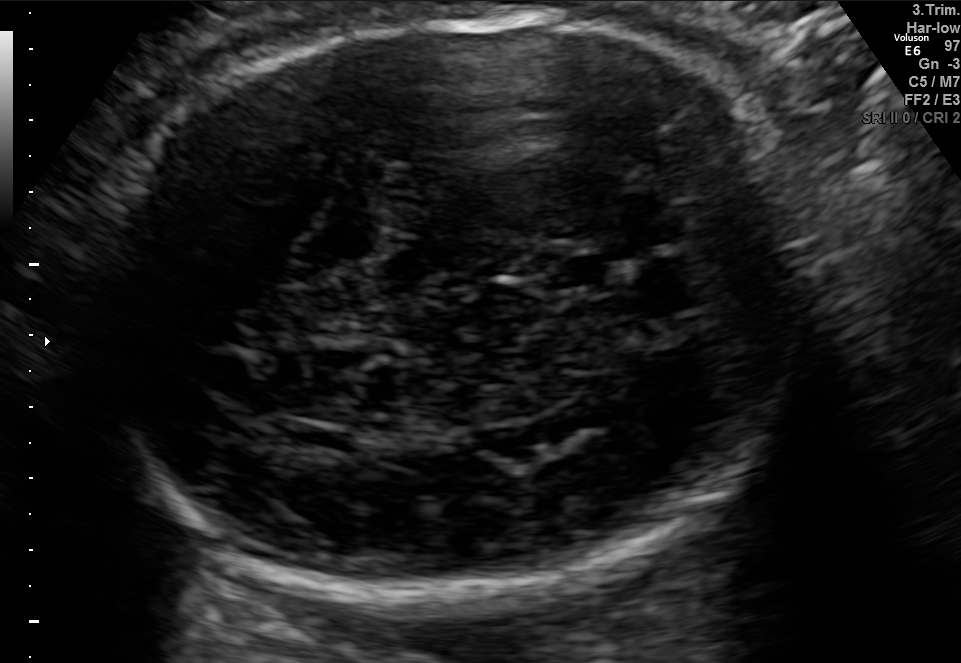
In this fetal brain, trans-thalamic plane, give the bounding box of the fetal head.

[86,8,815,585]